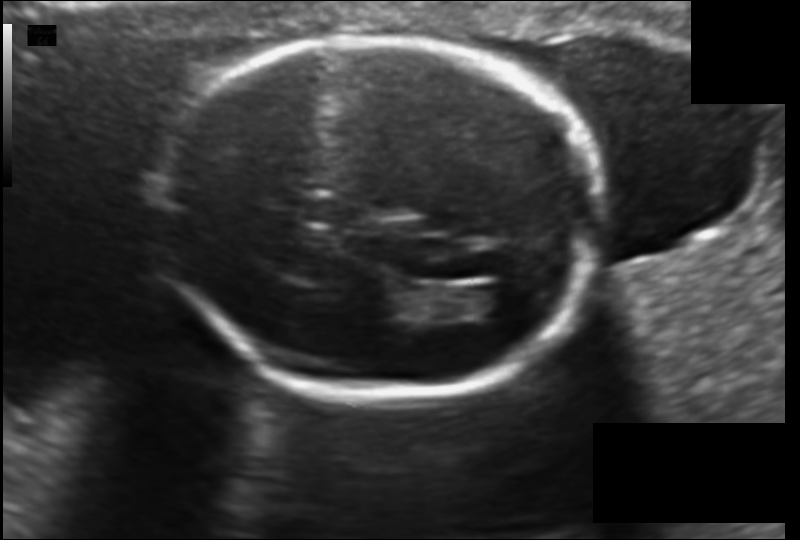
From this fetal ultrasound, estimate the head circumference (image width 104.2 mm).

Head circumference: 169.9 mm.